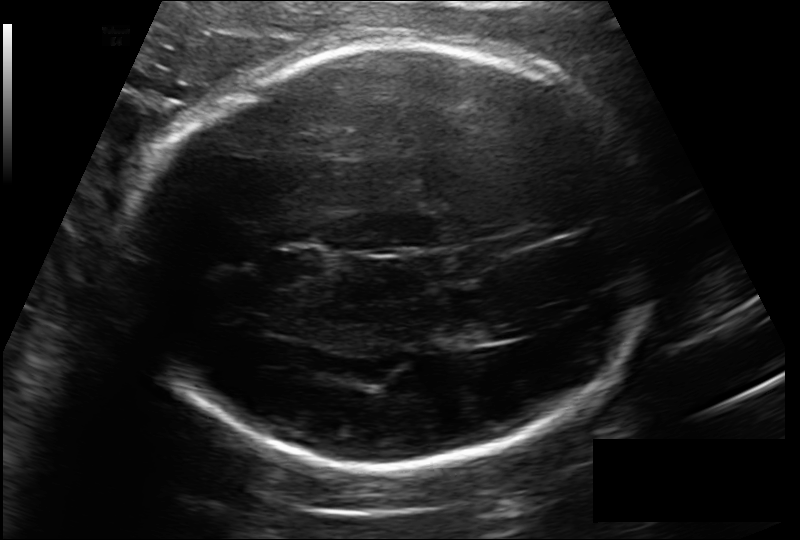
Fetal head ultrasound. Image width: 148.1 mm. Locate the fetal head and, if visible, the cavum septum pellucidum (CSP) and lateral ventricle (LV). Give bounding boxes as [x1,y1,x2,y2].

Head: [137,46,658,466]
CSP: [271,246,324,279]
Lateral ventricle: [459,318,510,347]